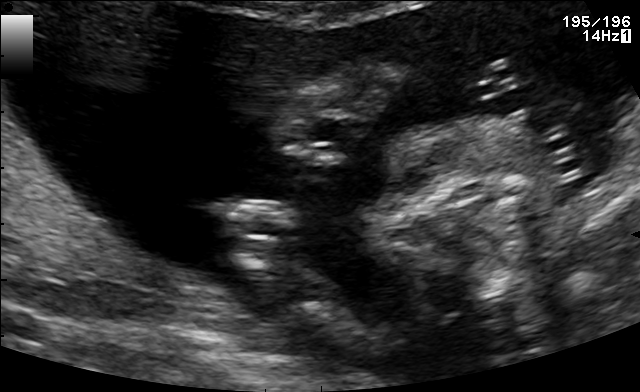
Identify the standard plane in this ultrasound image: fetal abdomen, fetal brain, fetal femur, fetal thorax, maternal cervix, or other. If it's fetal brain and one of the three standard brain planes (trans-thalamic, trans-cerebellum, trans-ventricular), name which.

Other